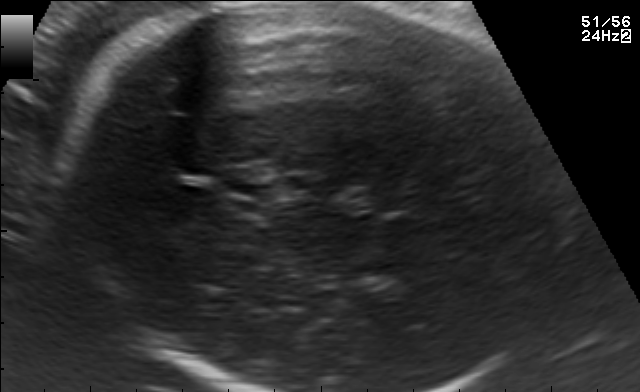
Fetal brain, trans-thalamic plane. Where is the fetal head?

Head bounding box: [69,4,553,391]